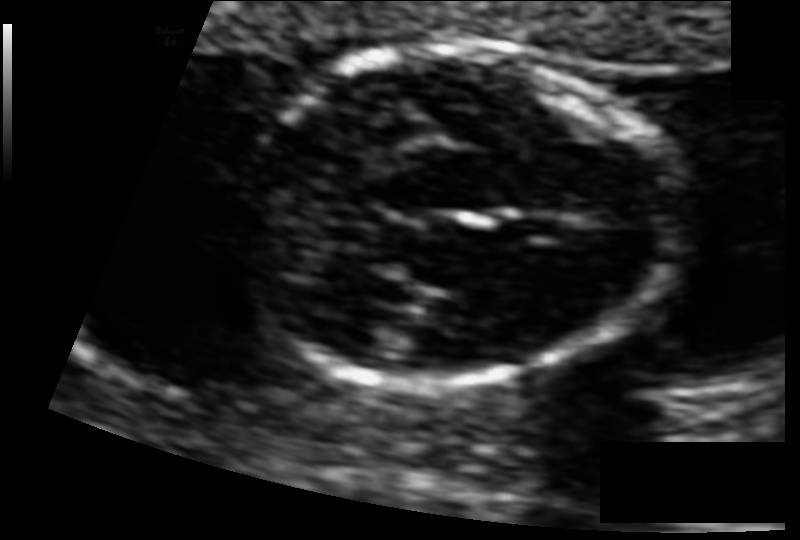
What is the fetal head circumference? Image width is 58.4 mm.

92.6 mm